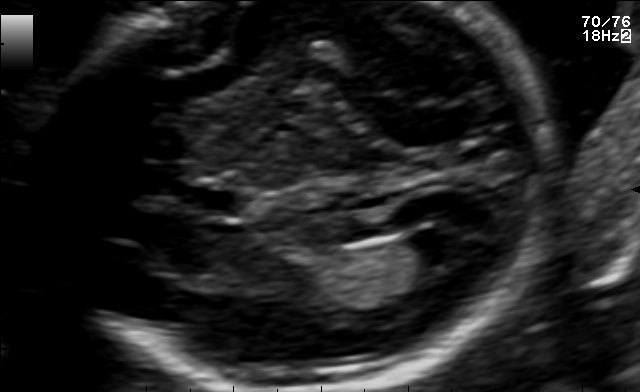
Fetal brain, trans-ventricular plane. Locate the cavum septum pellucidum.

CSP: [191,191,241,216]